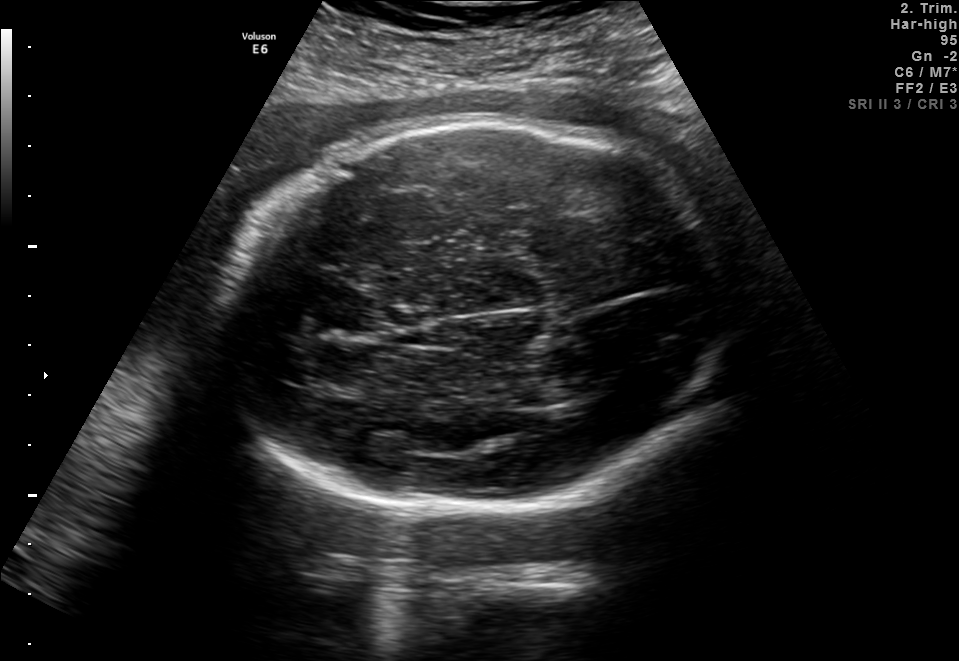
Fetal brain, trans-thalamic plane. Give [x1,y1,x2,y2] bounding boxes for each visible structure among: fetal head, CSP, LV.

Head: [224,125,743,508]
Lateral ventricle: [542,368,611,409]